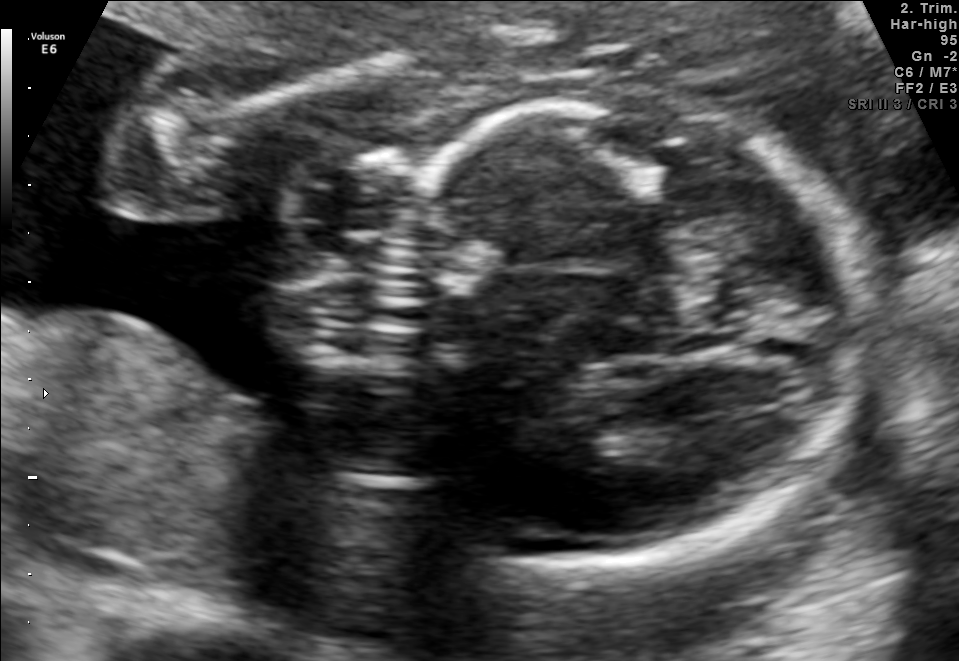
Which standard ultrasound plane is shown: fetal abdomen, fetal brain, fetal femur, fetal thorax, maternal cervix, or other? If it's fetal brain and one of the three standard brain planes (trans-thalamic, trans-cerebellum, trans-ventricular), name which.

Other